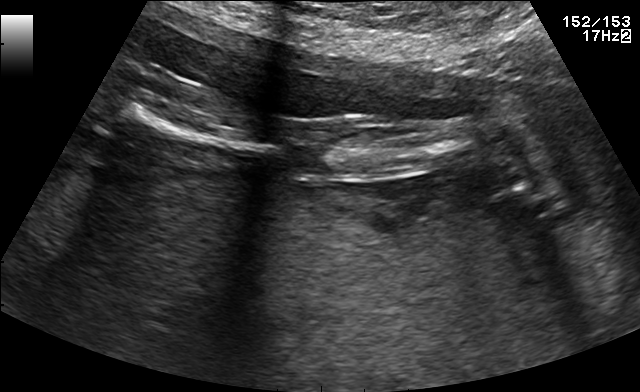
Classify this ultrasound image as one of these — fetal abdomen, fetal brain, fetal femur, fetal thorax, maternal cervix, or other. If it's fetal brain and one of the three standard brain planes (trans-thalamic, trans-cerebellum, trans-ventricular), name which.

Other